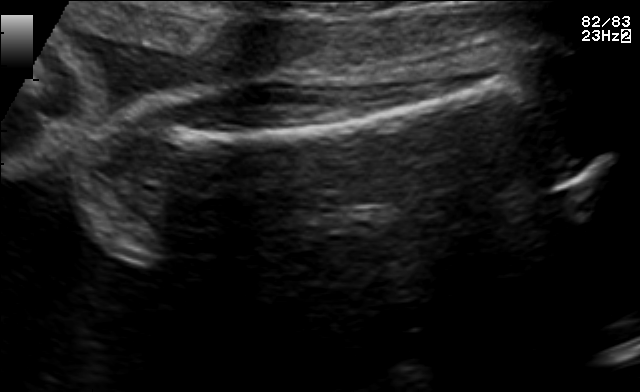
Which standard ultrasound plane is shown: fetal abdomen, fetal brain, fetal femur, fetal thorax, maternal cervix, or other? If it's fetal brain and one of the three standard brain planes (trans-thalamic, trans-cerebellum, trans-ventricular), name which.

Fetal femur